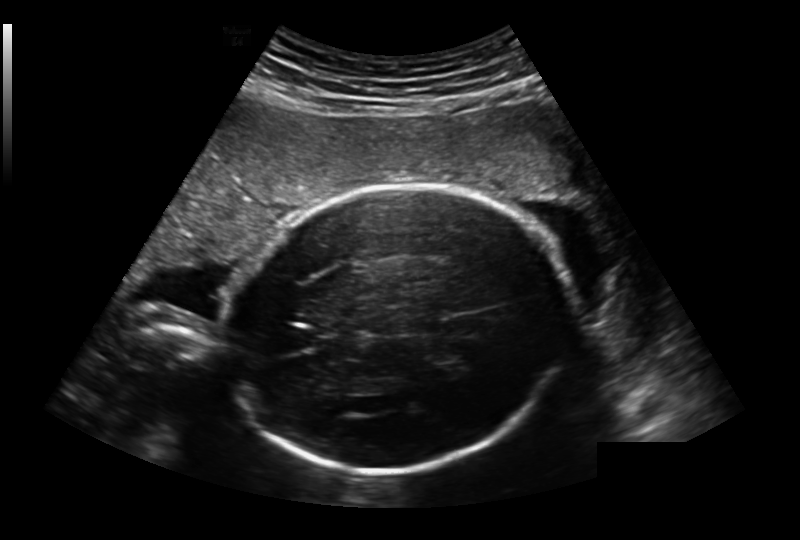
In this fetal head ultrasound, give the bounding box of the fetal head. Image width: 188.6 mm.

[227,184,571,472]